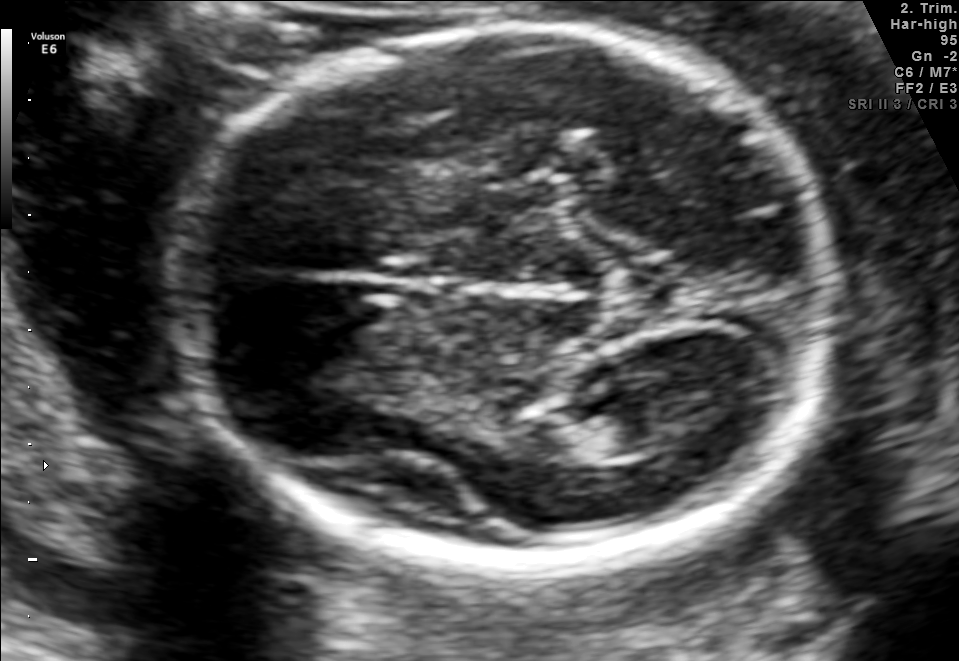
Fetal brain, trans-thalamic plane. Locate the fetal head.

Head: [169,28,834,563]